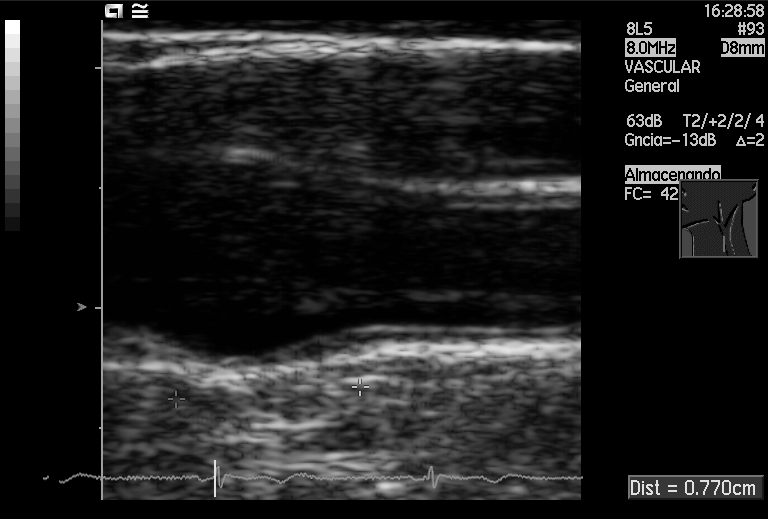
Identify the standard plane in this ultrasound image: fetal abdomen, fetal brain, fetal femur, fetal thorax, maternal cervix, or other. If it's fetal brain and one of the three standard brain planes (trans-thalamic, trans-cerebellum, trans-ventricular), name which.

Other